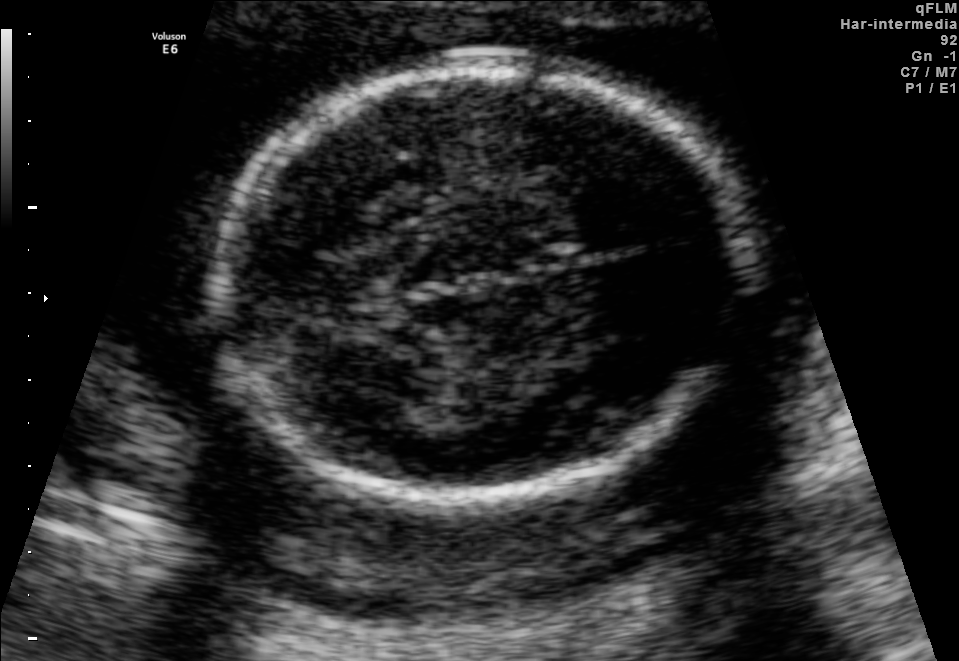
In this fetal brain, trans-thalamic plane, give the bounding box of the fetal head.

[216,71,751,494]